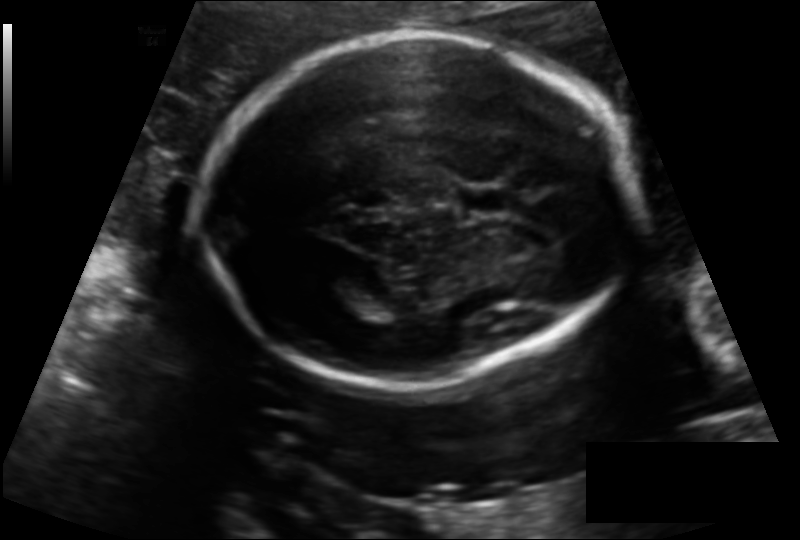
Estimate the fetal head circumference from this 2D ultrasound. Image width: 111.5 mm.

Head circumference: 177.5 mm.